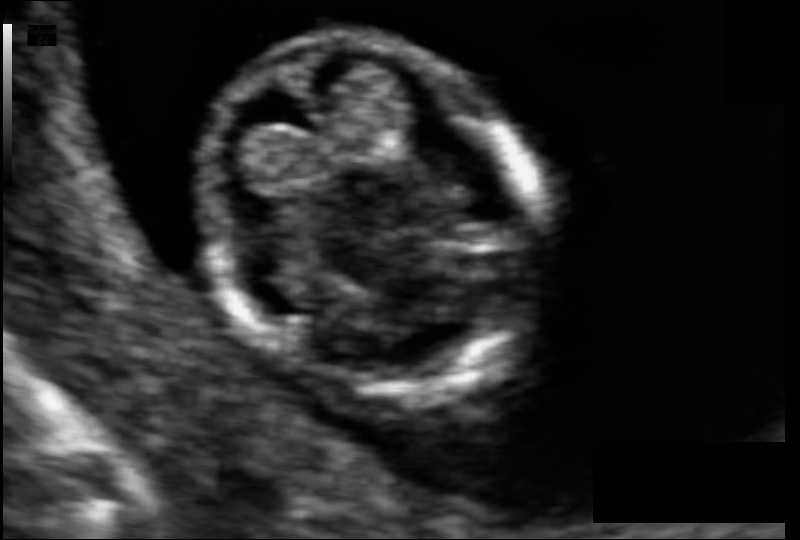
In this fetal head ultrasound, give the bounding box of the fetal head. Image width: 50.8 mm.

[206,35,537,402]